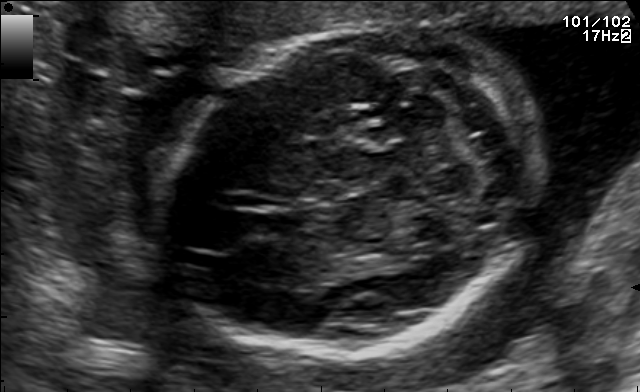
Fetal brain, trans-cerebellum plane. Locate the fetal head.

Head: [168,27,532,354]